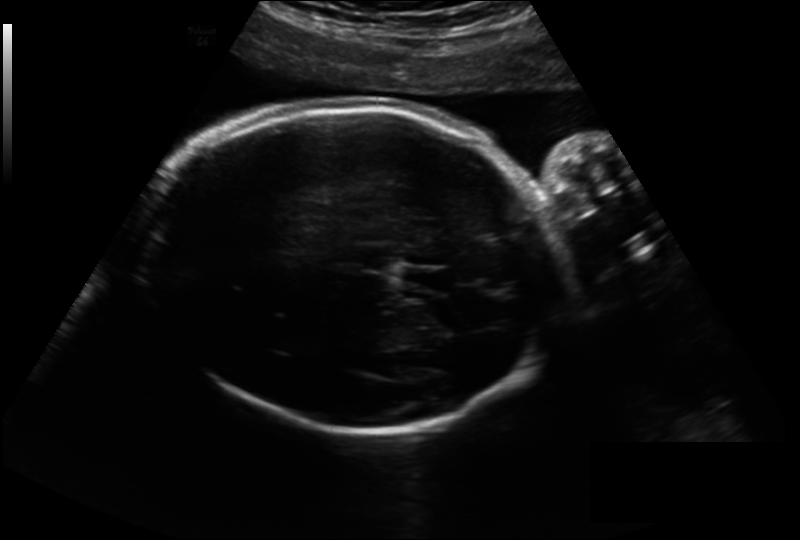
Fetal head ultrasound. Image width: 194.6 mm. Locate the cavum septum pellucidum.

CSP: [400,266,450,291]